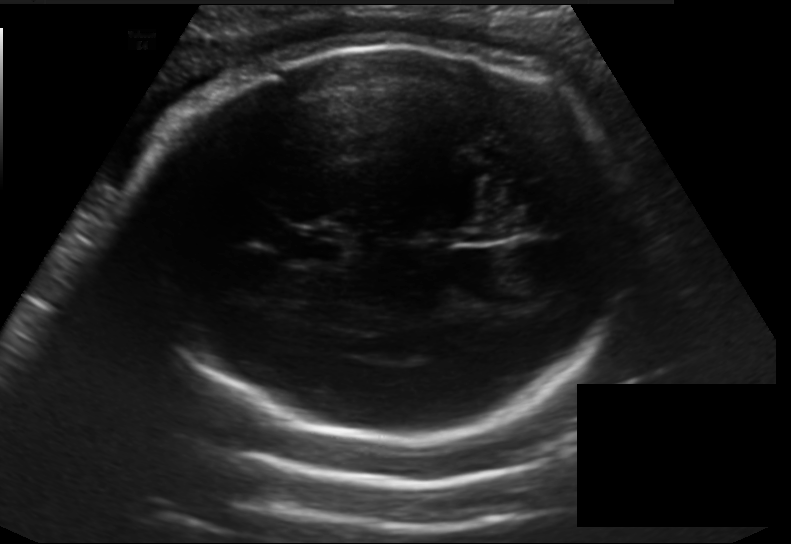
Measure the fetal head circumference shown in this ultrasound image. Image width: 156.8 mm.

Head circumference: 292.4 mm.